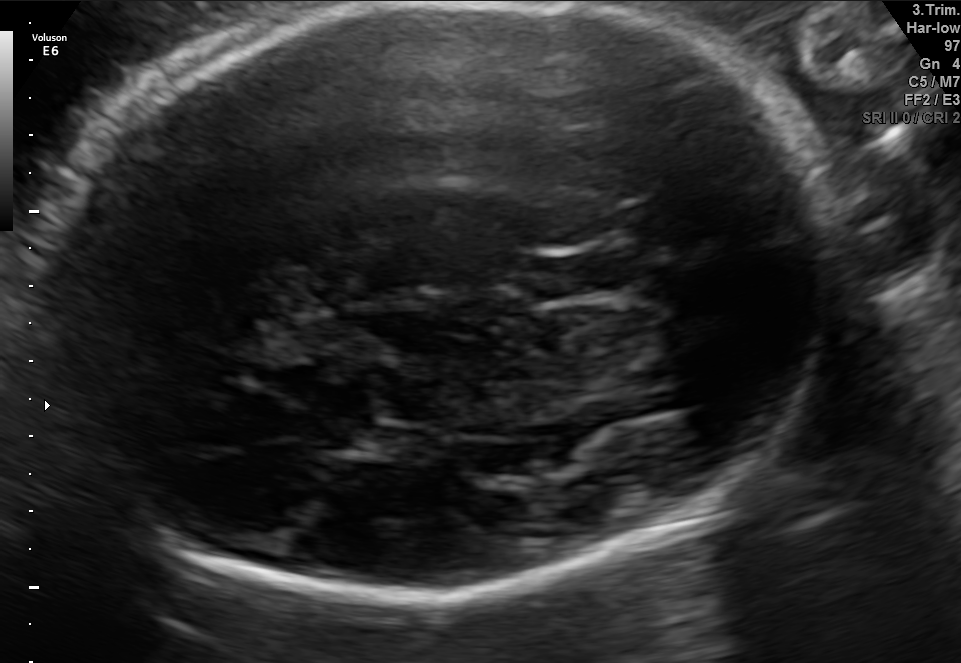
In this fetal brain, trans-thalamic plane, give the bounding box of the lateral ventricle.

[310,409,390,459]